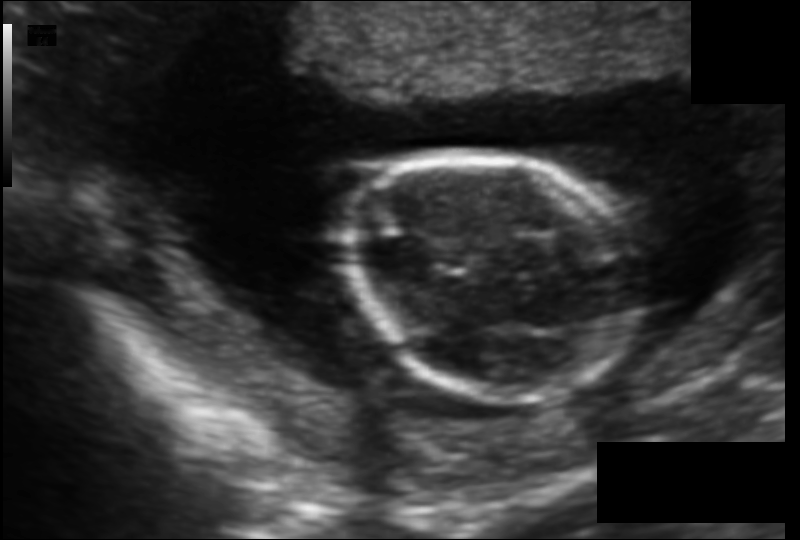
Fetal head ultrasound. Image width: 92.1 mm. Locate the fetal head.

Head: [347,149,643,403]